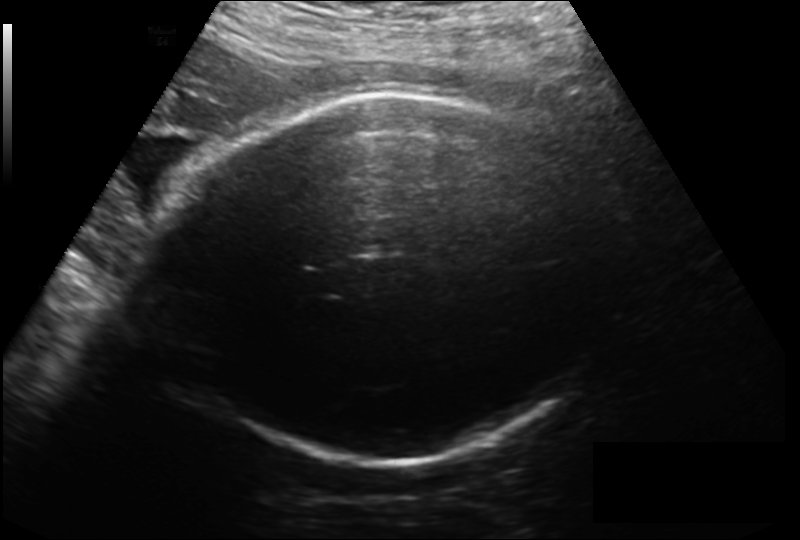
Estimate the fetal head circumference from this 2D ultrasound.

Head circumference: 286.4 mm (image width 171.5 mm).